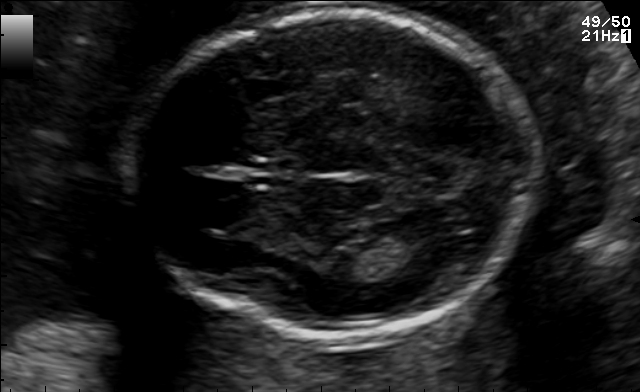
Identify the standard plane in this ultrasound image: fetal abdomen, fetal brain, fetal femur, fetal thorax, maternal cervix, or other. If it's fetal brain and one of the three standard brain planes (trans-thalamic, trans-cerebellum, trans-ventricular), name which.

Fetal brain (trans-thalamic plane)